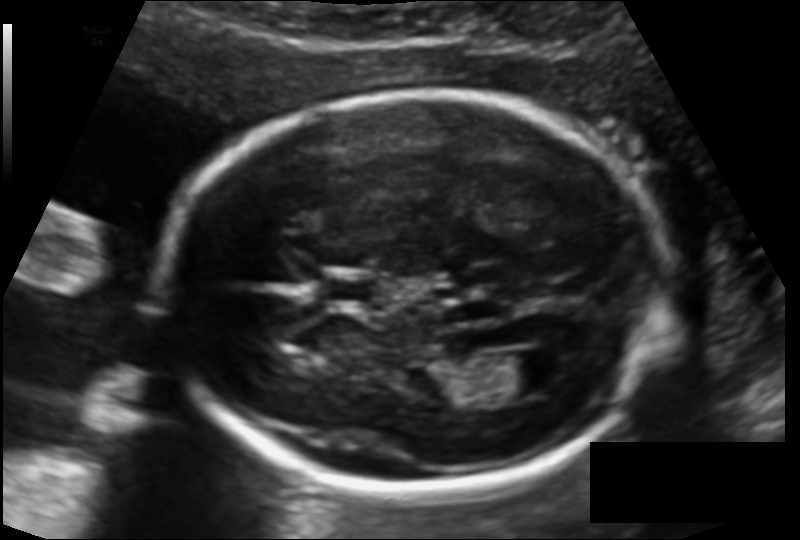
Fetal head ultrasound. Image width: 101.2 mm. Locate the fetal head and, if visible, the cavum septum pellucidum (CSP) and lateral ventricle (LV). Give bounding boxes as [x1,y1,x2,y2].

Head: [169,93,663,491]
CSP: [321,273,374,306]
Lateral ventricle: [484,348,563,404]